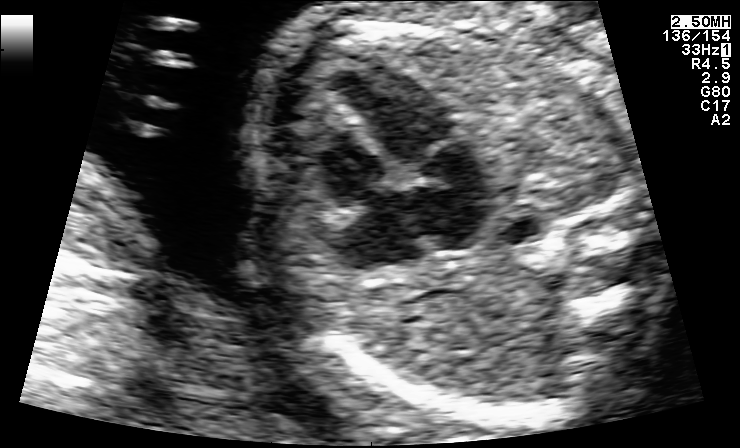
Which standard ultrasound plane is shown: fetal abdomen, fetal brain, fetal femur, fetal thorax, maternal cervix, or other? If it's fetal brain and one of the three standard brain planes (trans-thalamic, trans-cerebellum, trans-ventricular), name which.

Fetal thorax